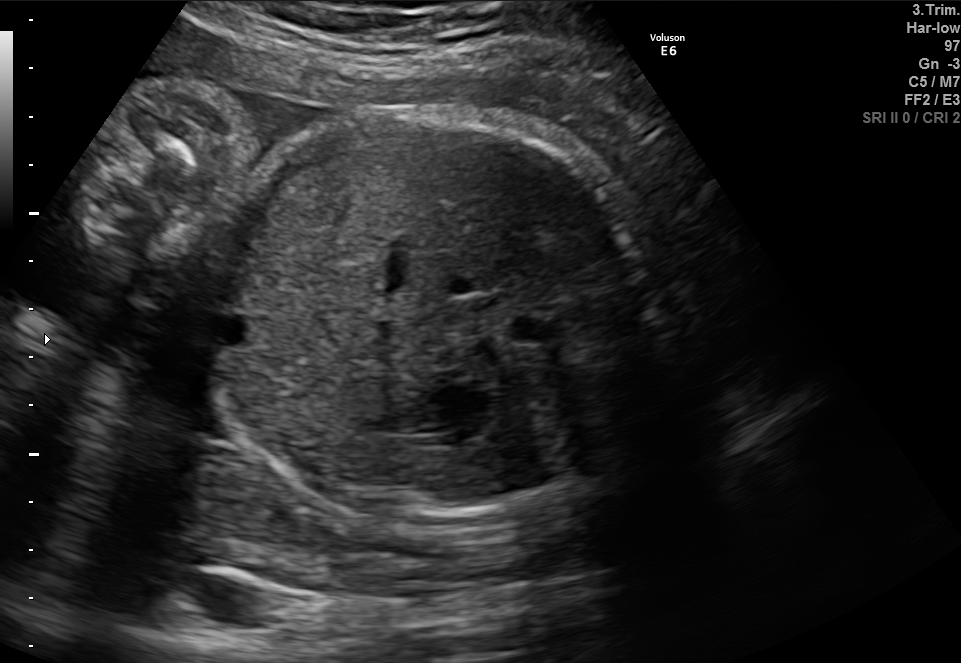
This is a 2D ultrasound frame. Does it show fetal abdomen, fetal brain, fetal femur, fetal thorax, maternal cervix, or other? If it's fetal brain and one of the three standard brain planes (trans-thalamic, trans-cerebellum, trans-ventricular), name which.

Fetal abdomen